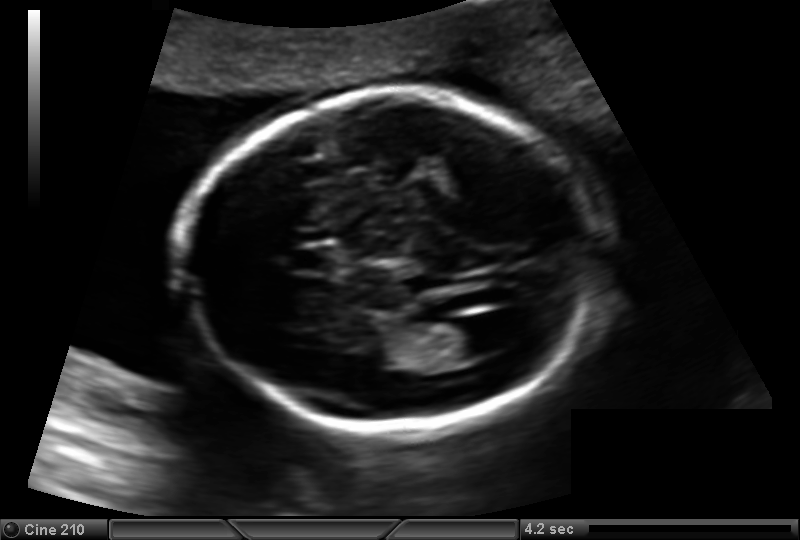
In this fetal head ultrasound, give bounding boxes for the head outline, cavum septum pellucidum (CSP), and lateral ventricle (LV), where visible. Image width: 109.7 mm.

Head: [186,90,599,431]
CSP: [292,246,334,273]
Lateral ventricle: [426,314,504,366]